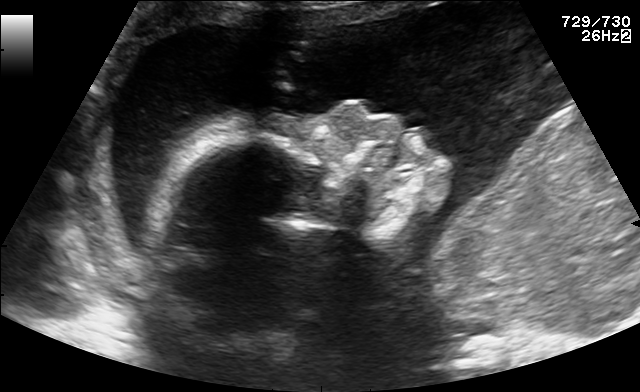
Identify the standard plane in this ultrasound image: fetal abdomen, fetal brain, fetal femur, fetal thorax, maternal cervix, or other. If it's fetal brain and one of the three standard brain planes (trans-thalamic, trans-cerebellum, trans-ventricular), name which.

Other